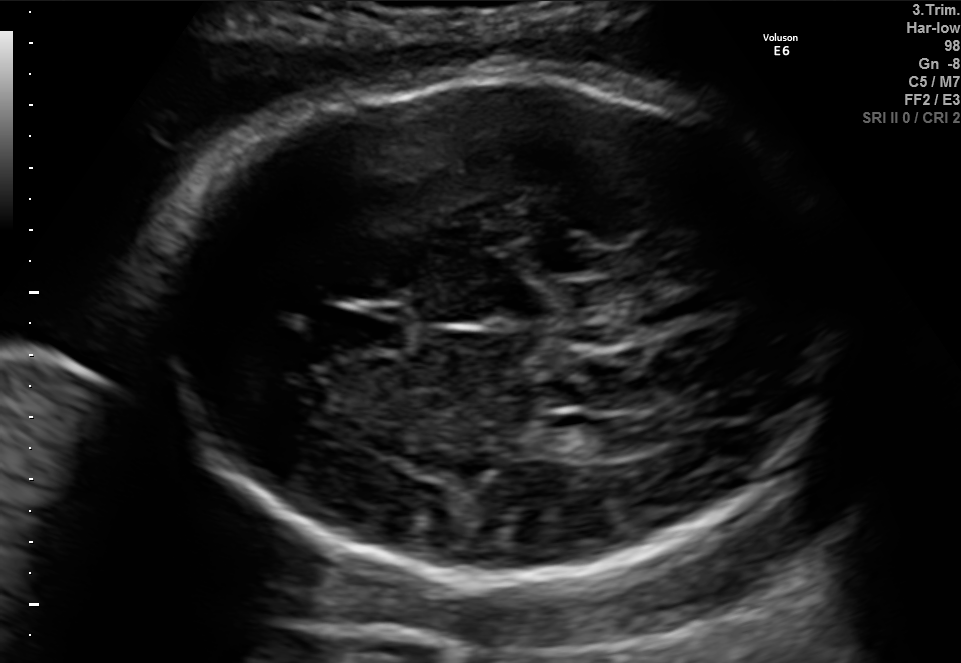
Fetal brain, trans-ventricular plane. Where is the lateral ventricle?

Lateral ventricle bounding box: [588,407,677,460]